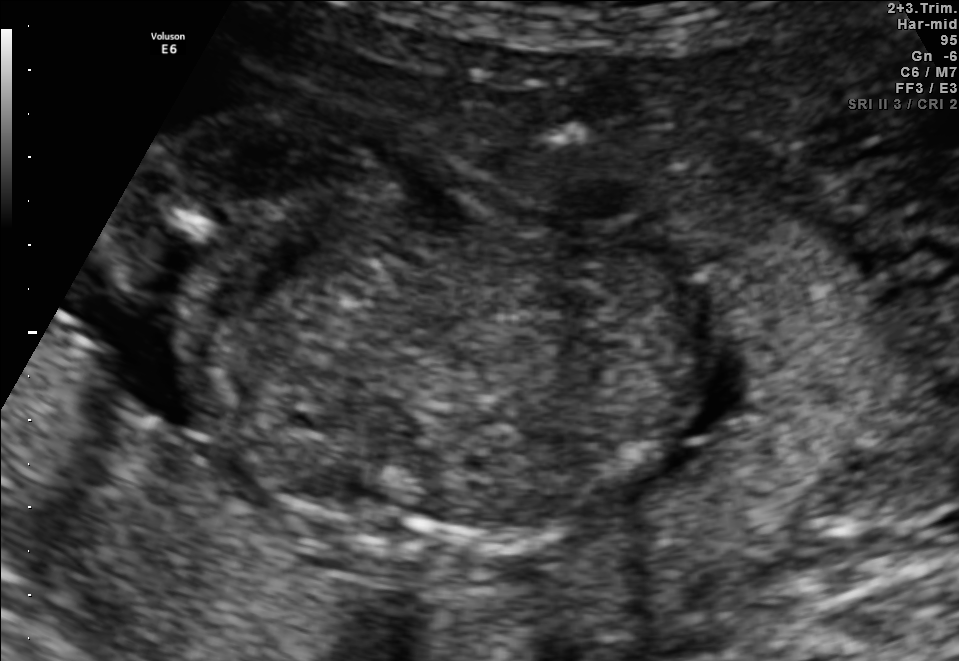
This is a 2D ultrasound frame. Does it show fetal abdomen, fetal brain, fetal femur, fetal thorax, maternal cervix, or other? If it's fetal brain and one of the three standard brain planes (trans-thalamic, trans-cerebellum, trans-ventricular), name which.

Other